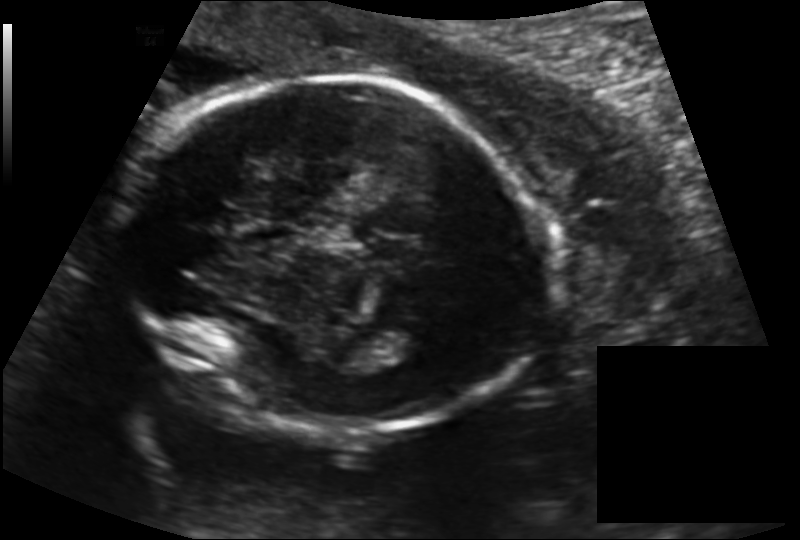
Estimate the fetal head circumference from this 2D ultrasound.

Head circumference: 187.2 mm (image width 116.1 mm).